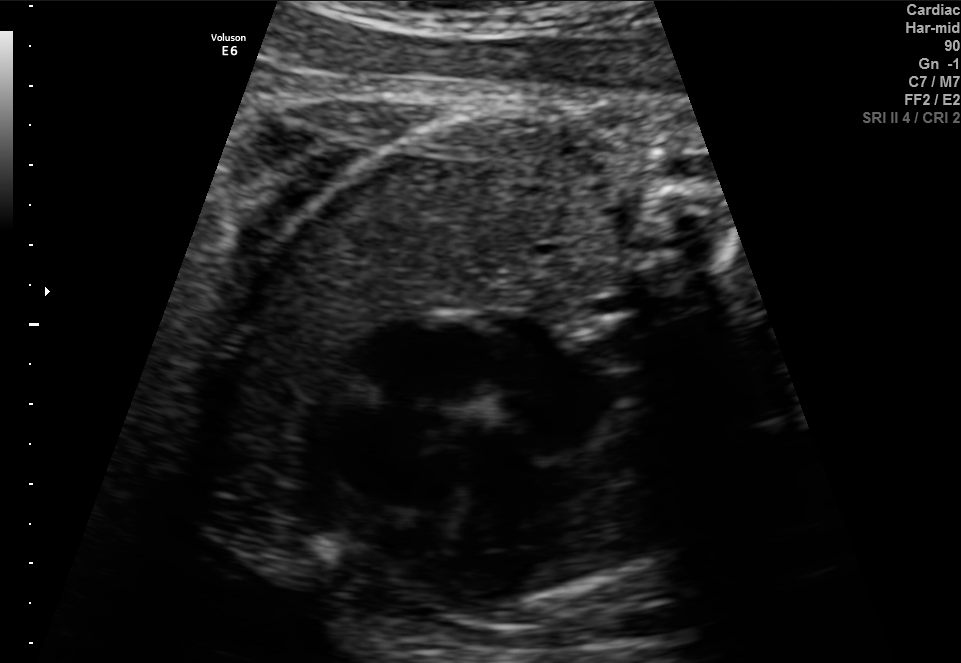
Which standard ultrasound plane is shown: fetal abdomen, fetal brain, fetal femur, fetal thorax, maternal cervix, or other? If it's fetal brain and one of the three standard brain planes (trans-thalamic, trans-cerebellum, trans-ventricular), name which.

Fetal thorax